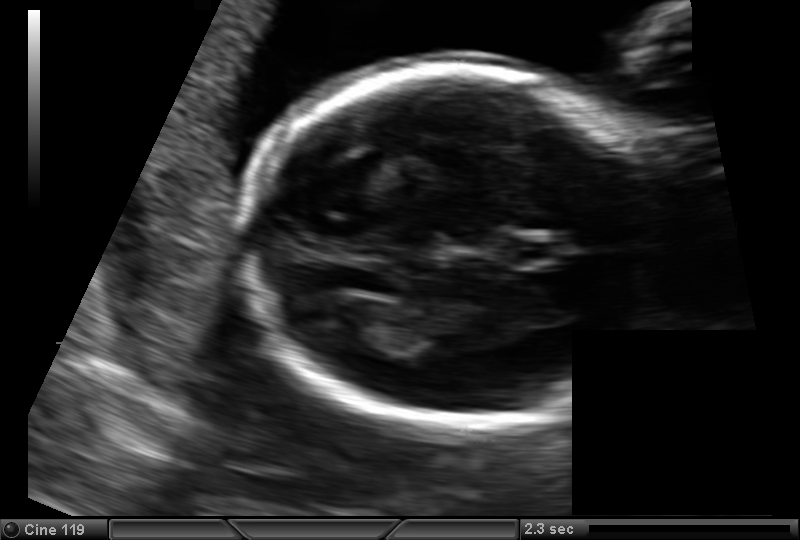
Fetal head ultrasound. Image width: 103.2 mm. Where is the fetal head?

Head bounding box: [246,65,664,424]